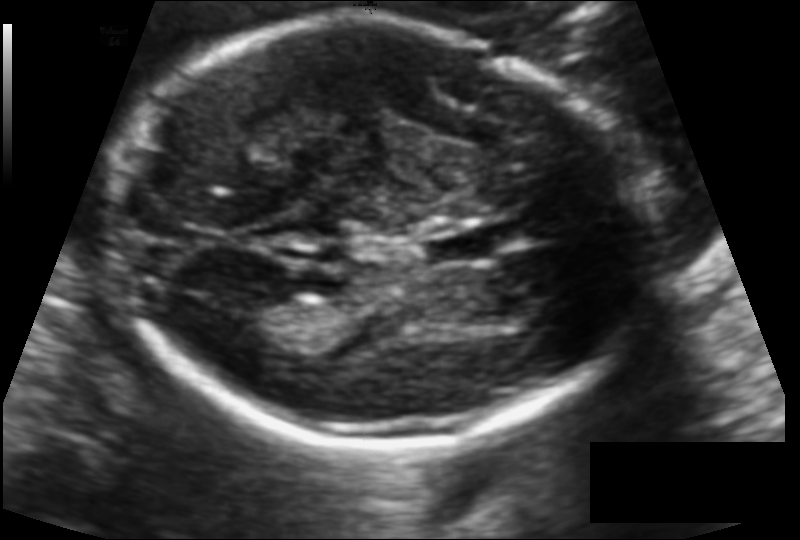
In this fetal head ultrasound, give the bounding box of the lateral ventricle. Image width: 90.9 mm.

[231,287,309,345]